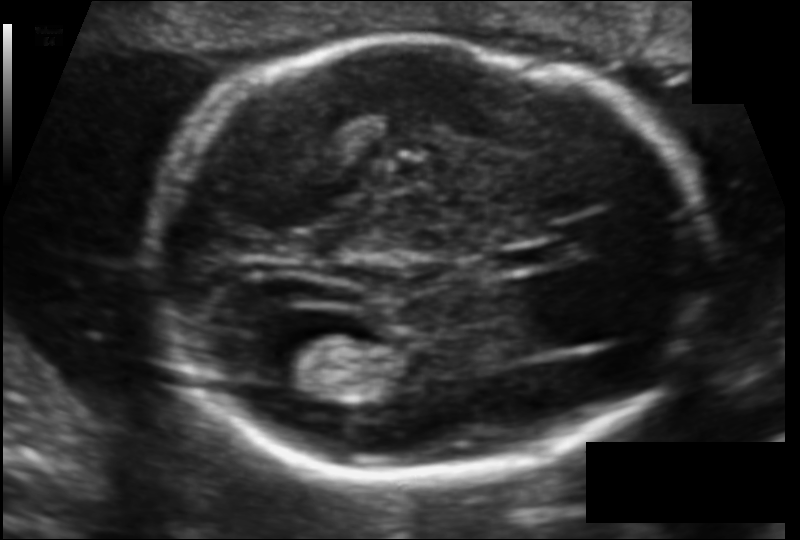
Fetal head ultrasound. Image width: 84.9 mm. Locate the fetal head and, if visible, the cavum septum pellucidum (CSP) and lateral ventricle (LV). Give bounding boxes as [x1,y1,x2,y2].

Head: [155,38,703,475]
CSP: [496,233,569,277]
Lateral ventricle: [252,335,343,390]